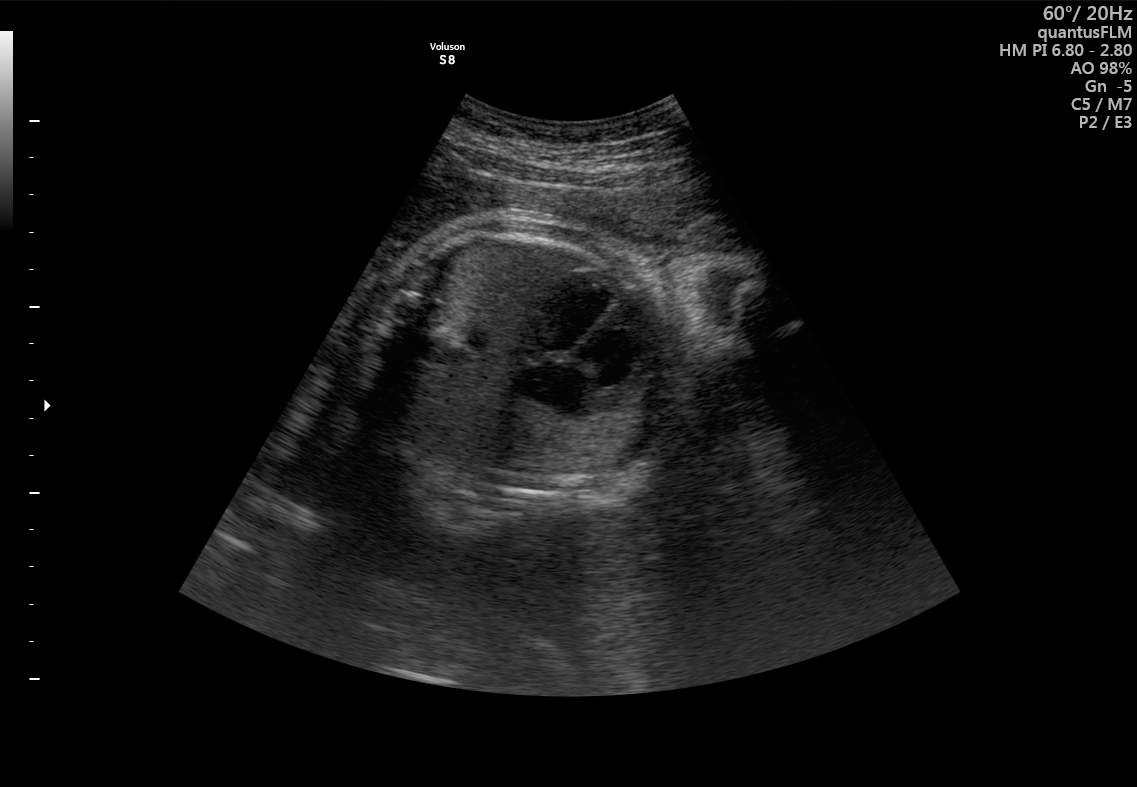
Identify the standard plane in this ultrasound image: fetal abdomen, fetal brain, fetal femur, fetal thorax, maternal cervix, or other. If it's fetal brain and one of the three standard brain planes (trans-thalamic, trans-cerebellum, trans-ventricular), name which.

Fetal thorax